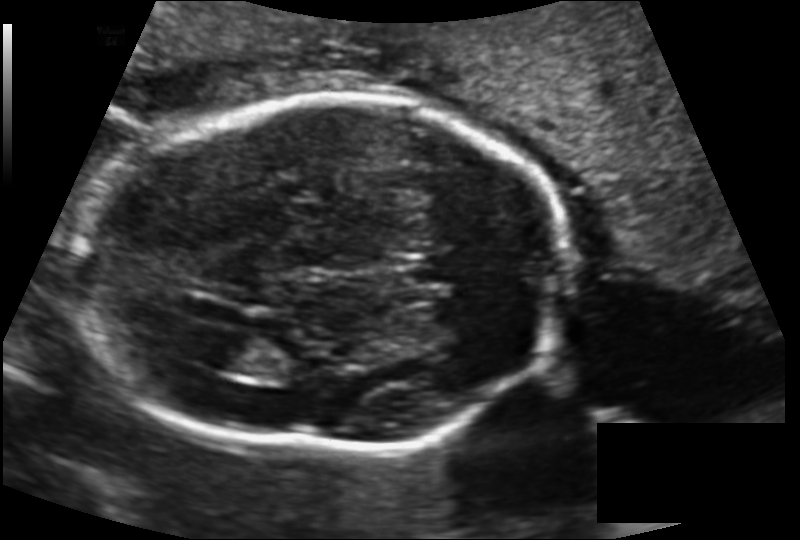
In this fetal head ultrasound, give bounding boxes for the head outline, cavum septum pellucidum (CSP), and lateral ventricle (LV), where visible. Image width: 114.0 mm.

Head: [78,96,572,452]
CSP: [401,255,462,285]
Lateral ventricle: [202,330,273,378]